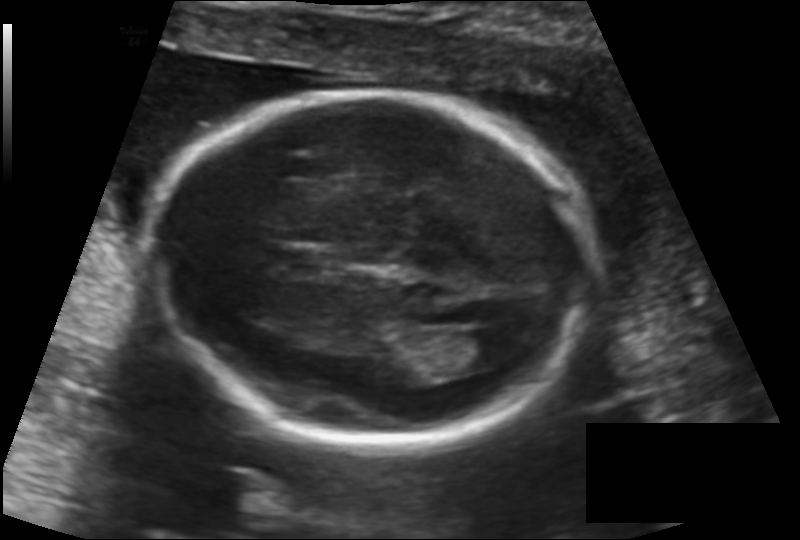
Fetal head ultrasound. Image width: 109.6 mm. Locate the fetal head.

Head: [151,92,594,443]